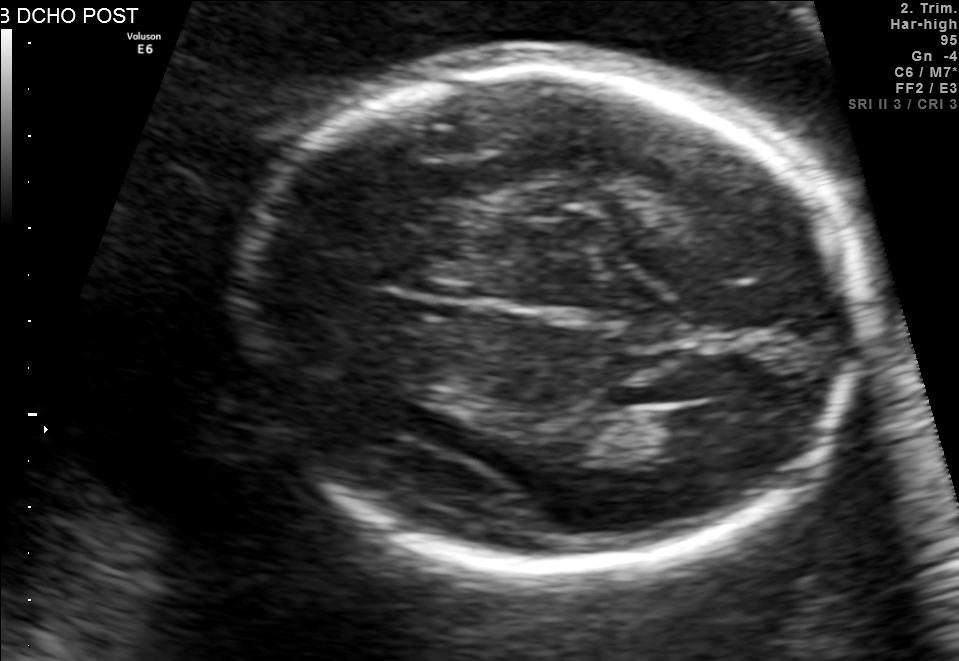
Fetal brain, trans-thalamic plane. Locate the lateral ventricle.

Lateral ventricle: [642,397,753,458]